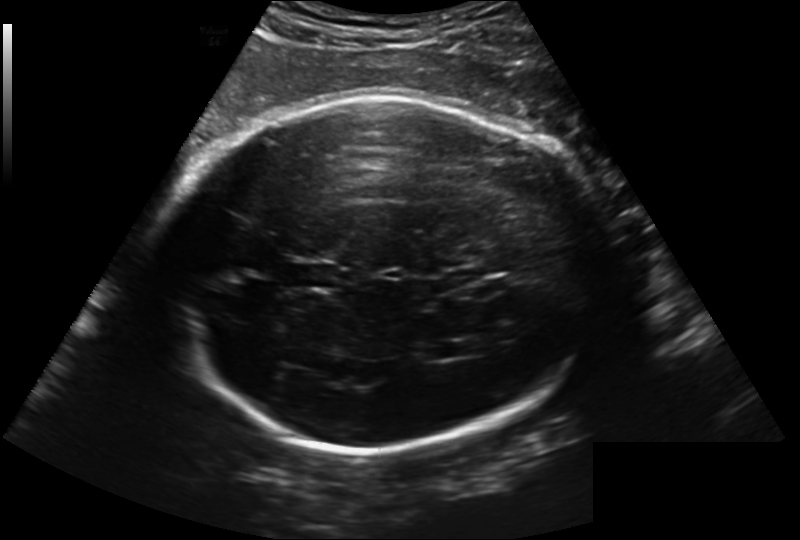
What is the fetal head circumference? Image width is 192.7 mm.

301.3 mm